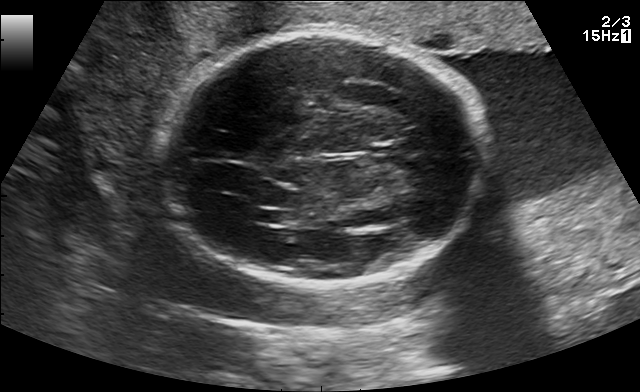
This is a 2D ultrasound frame. Does it show fetal abdomen, fetal brain, fetal femur, fetal thorax, maternal cervix, or other? If it's fetal brain and one of the three standard brain planes (trans-thalamic, trans-cerebellum, trans-ventricular), name which.

Fetal brain (trans-thalamic plane)